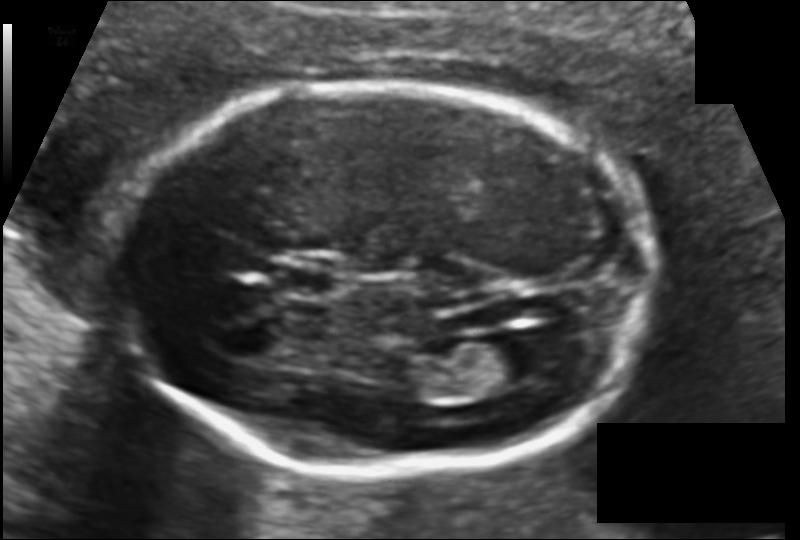
In this fetal head ultrasound, give the bounding box of the cavum septum pellucidum. Image width: 90.6 mm.

[281,265,337,300]